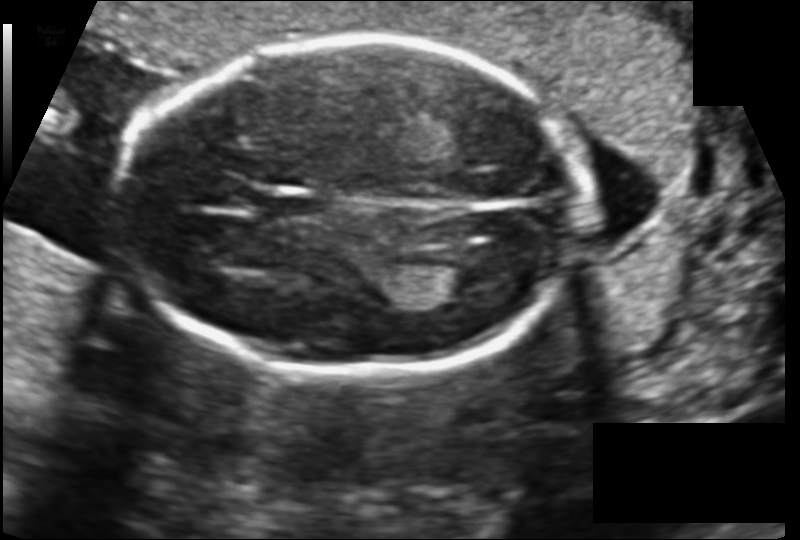
In this fetal head ultrasound, give the bounding box of the fetal head. Image width: 102.7 mm.

[123,38,584,378]